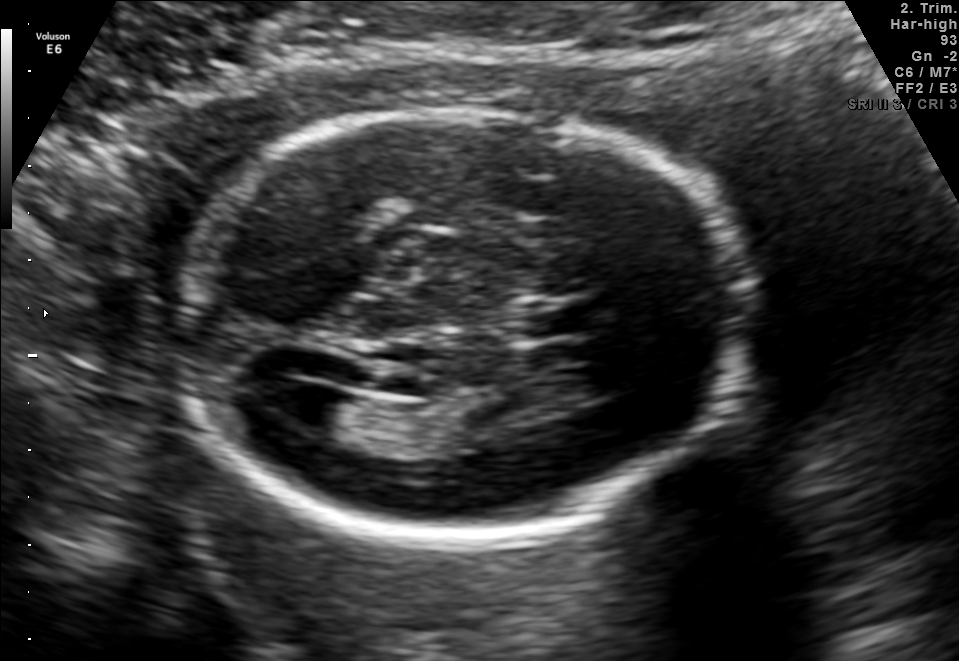
Fetal brain, trans-ventricular plane. Locate the lateral ventricle.

Lateral ventricle: [261,372,342,433]